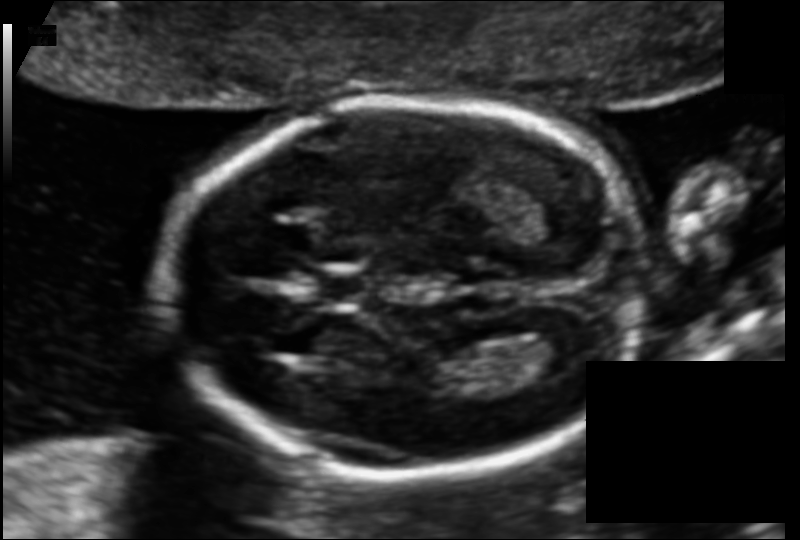
Fetal head ultrasound. Image width: 87.9 mm. Where is the fetal head?

Head bounding box: [160,100,638,474]